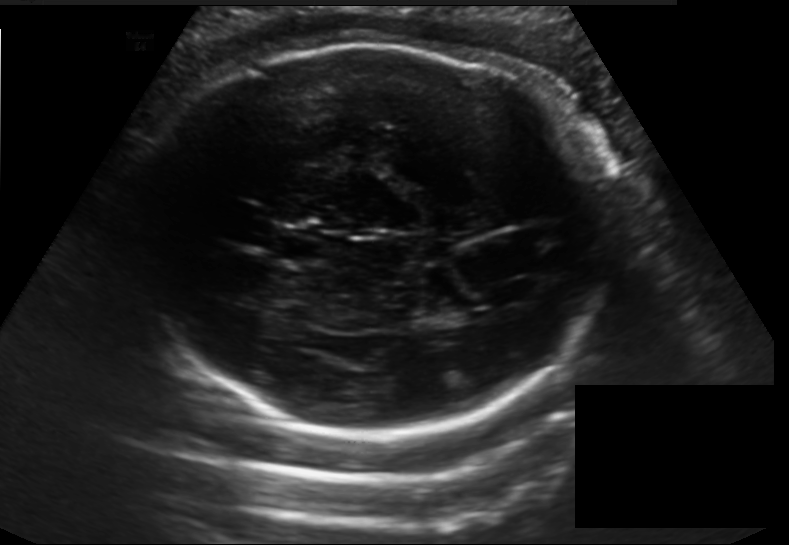
Estimate the fetal head circumference from this 2D ultrasound.

Head circumference: 283.5 mm (image width 156.6 mm).